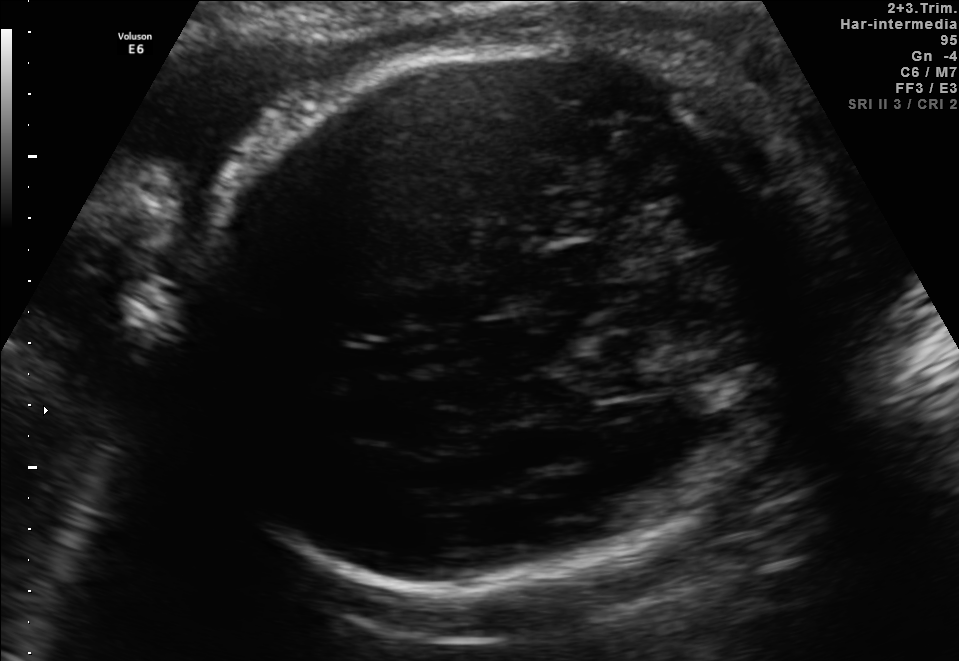
In this fetal brain, trans-cerebellum plane, give bounding boxes for the head outline, cavum septum pellucidum (CSP), and lateral ventricle (LV), where visible.

Head: [187,44,762,587]